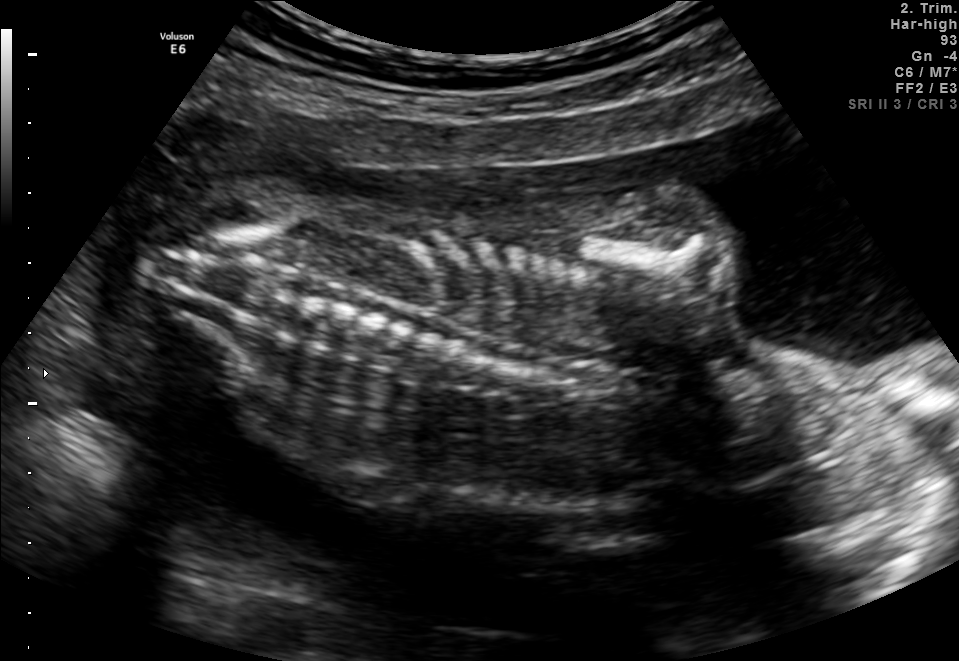
Classify this ultrasound image as one of these — fetal abdomen, fetal brain, fetal femur, fetal thorax, maternal cervix, or other. If it's fetal brain and one of the three standard brain planes (trans-thalamic, trans-cerebellum, trans-ventricular), name which.

Other